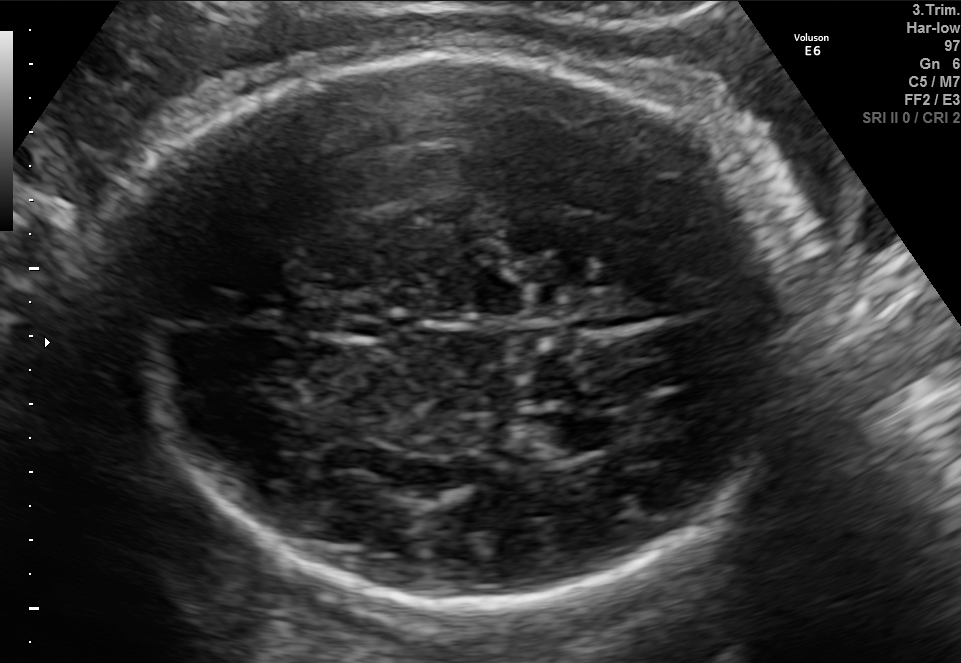
In this fetal brain, trans-thalamic plane, give bounding boxes for the head outline, cavum septum pellucidum (CSP), and lateral ventricle (LV), where visible.

Head: [109,42,794,605]
Lateral ventricle: [525,397,626,465]